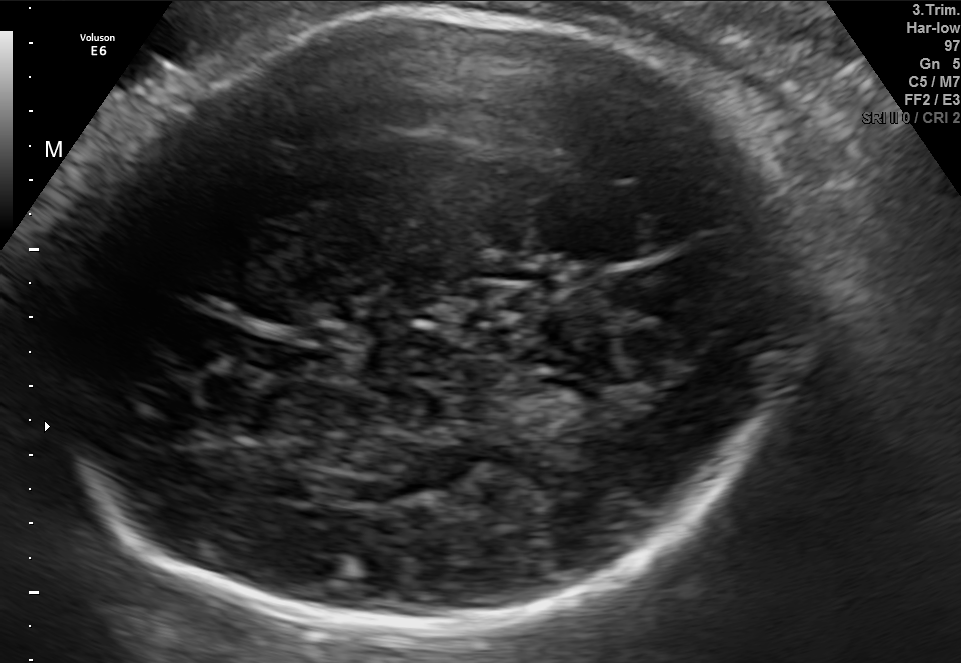
In this fetal brain, trans-thalamic plane, give the bounding box of the fetal head.

[42,13,789,636]